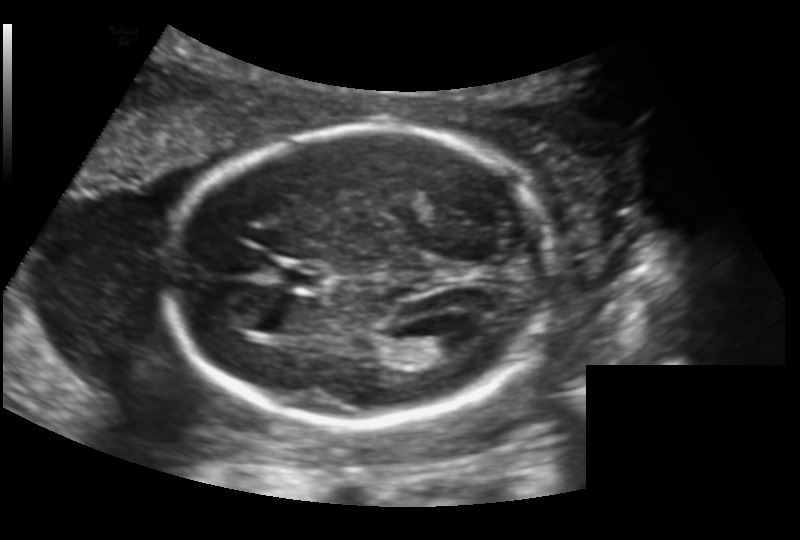
From this fetal ultrasound, estimate the head circumference (image width 125.0 mm).

Head circumference: 175.8 mm.